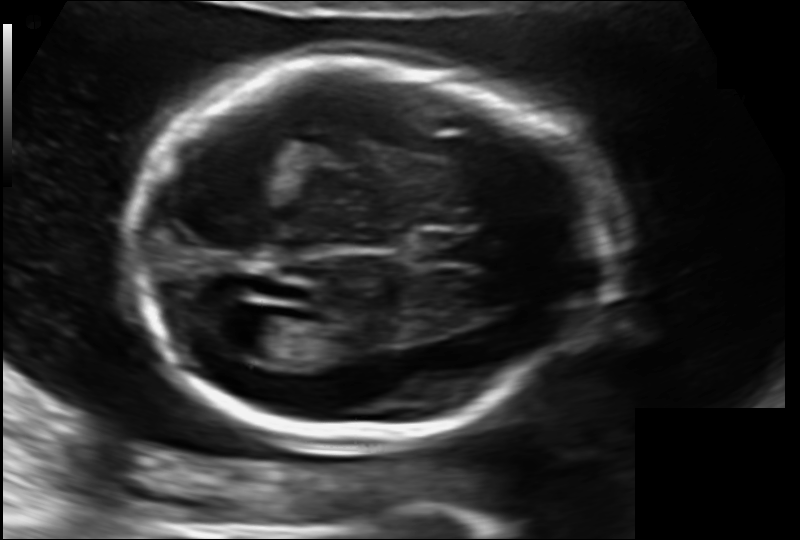
What is the fetal head circumference? Image width is 103.9 mm.

180.3 mm